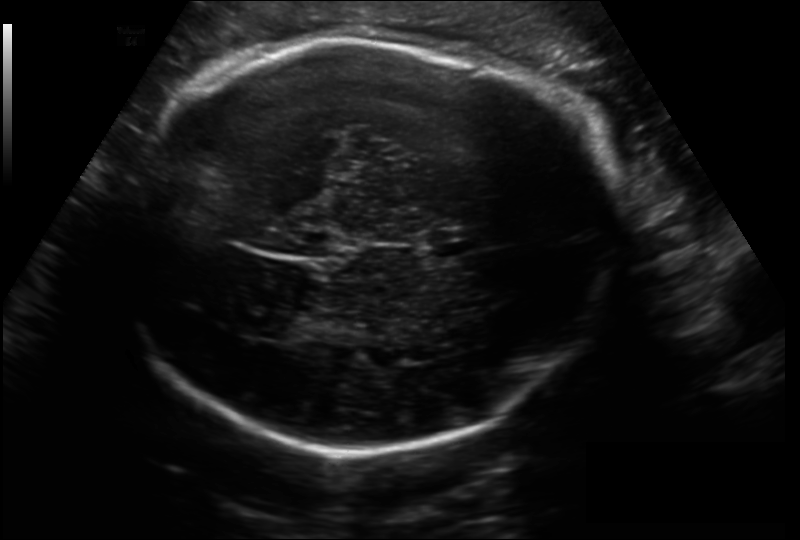
Measure the fetal head circumference shown in this ultrasound image. Image width: 164.9 mm.

Head circumference: 300.0 mm.